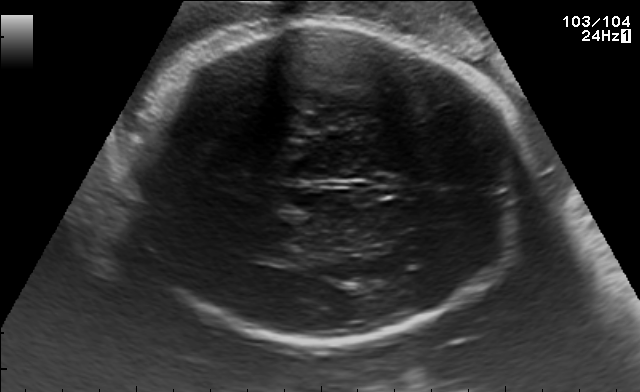
This is a 2D ultrasound frame. Does it show fetal abdomen, fetal brain, fetal femur, fetal thorax, maternal cervix, or other? If it's fetal brain and one of the three standard brain planes (trans-thalamic, trans-cerebellum, trans-ventricular), name which.

Fetal brain (trans-thalamic plane)